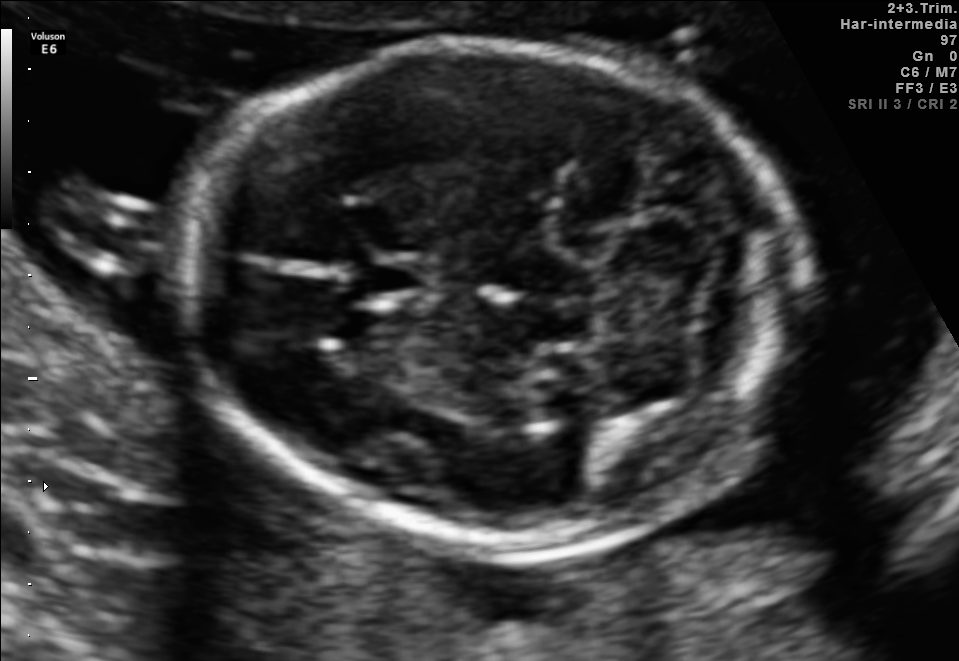
In this fetal brain, trans-cerebellum plane, give bounding boxes for the head outline, cavum septum pellucidum (CSP), and lateral ventricle (LV), where visible.

Head: [183,44,808,543]
CSP: [356,255,437,308]